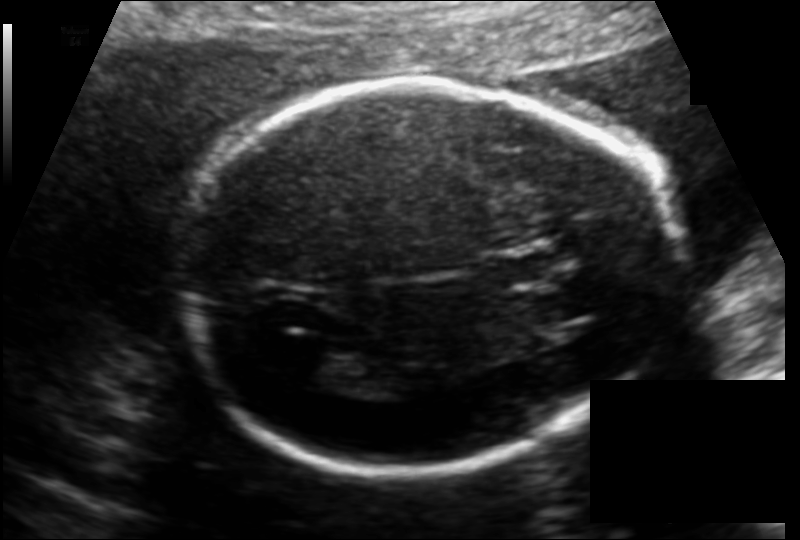
What is the fetal head circumference? Image width is 104.3 mm.

189.0 mm